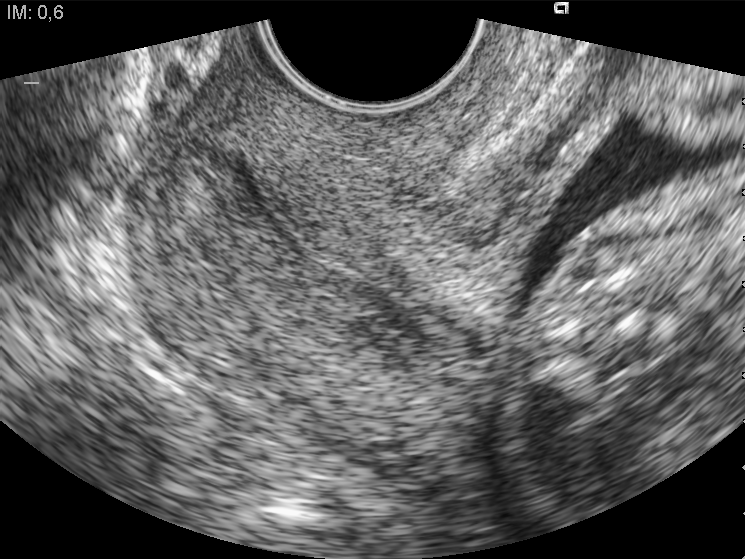
This is a 2D ultrasound frame. Does it show fetal abdomen, fetal brain, fetal femur, fetal thorax, maternal cervix, or other? If it's fetal brain and one of the three standard brain planes (trans-thalamic, trans-cerebellum, trans-ventricular), name which.

Maternal cervix